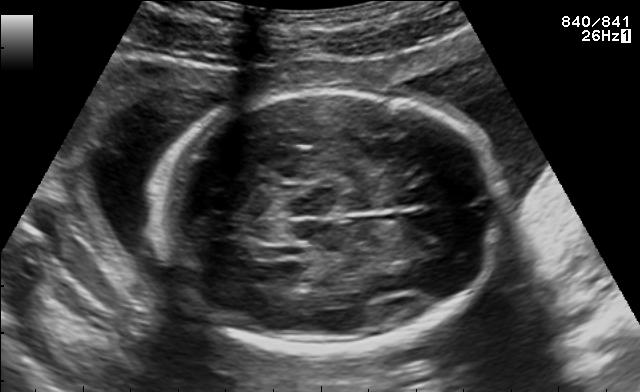
In this fetal brain, trans-thalamic plane, give the bounding box of the fetal head.

[152,90,507,353]